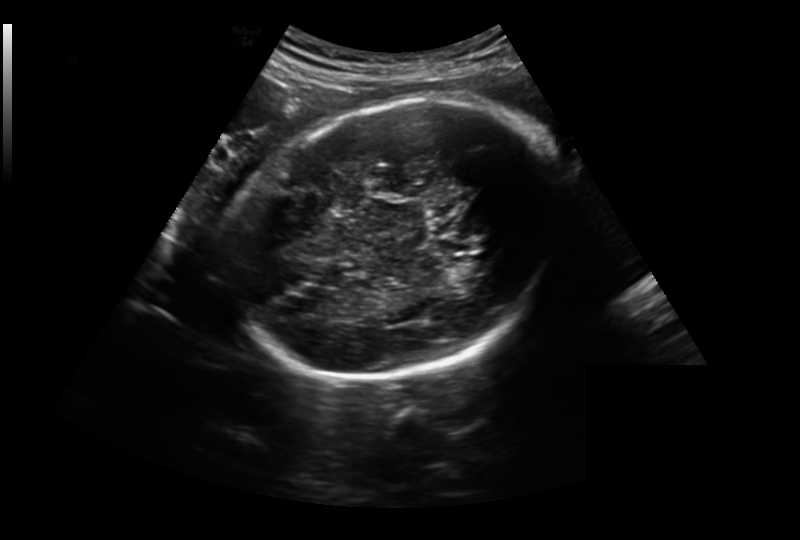
In this fetal head ultrasound, give bounding boxes for the head outline, cavum septum pellucidum (CSP), and lateral ventricle (LV), where visible. Image width: 206.9 mm.

Head: [234,100,564,377]